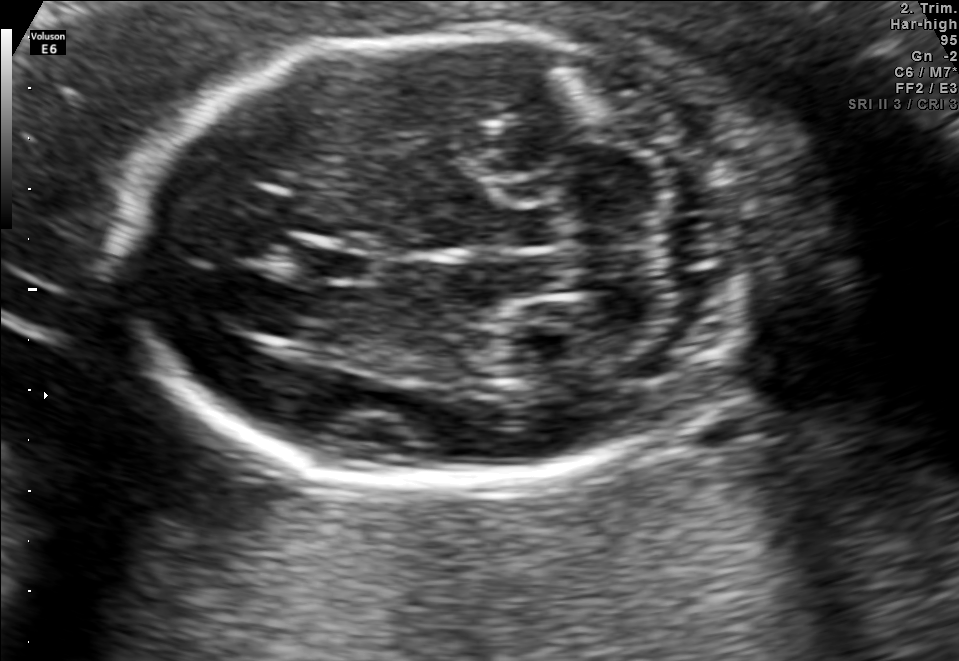
Fetal brain, trans-cerebellum plane. Locate the fetal head and, if visible, the cavum septum pellucidum (CSP) and lateral ventricle (LV). Give bounding boxes as [x1,y1,x2,y2].

Head: [122,35,747,482]
CSP: [297,240,376,285]
Lateral ventricle: [486,316,586,374]